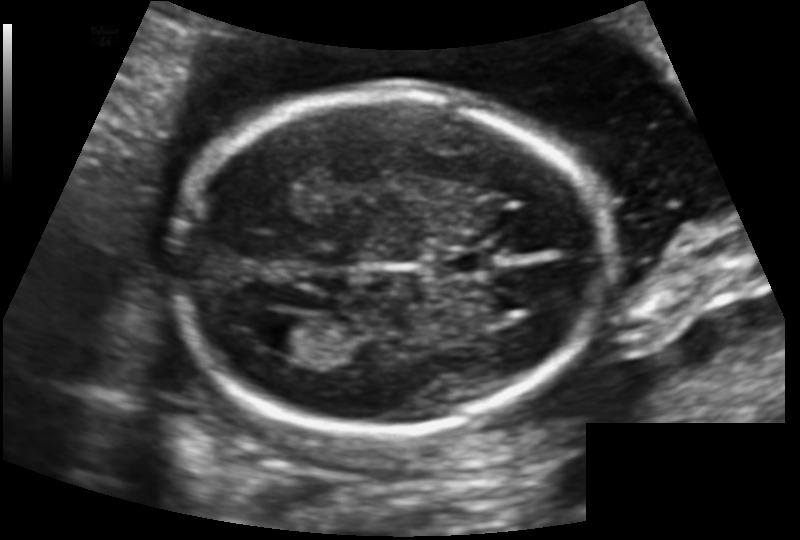
In this fetal head ultrasound, give the bounding box of the lateral ventricle. Image width: 103.5 mm.

[255,309,324,357]